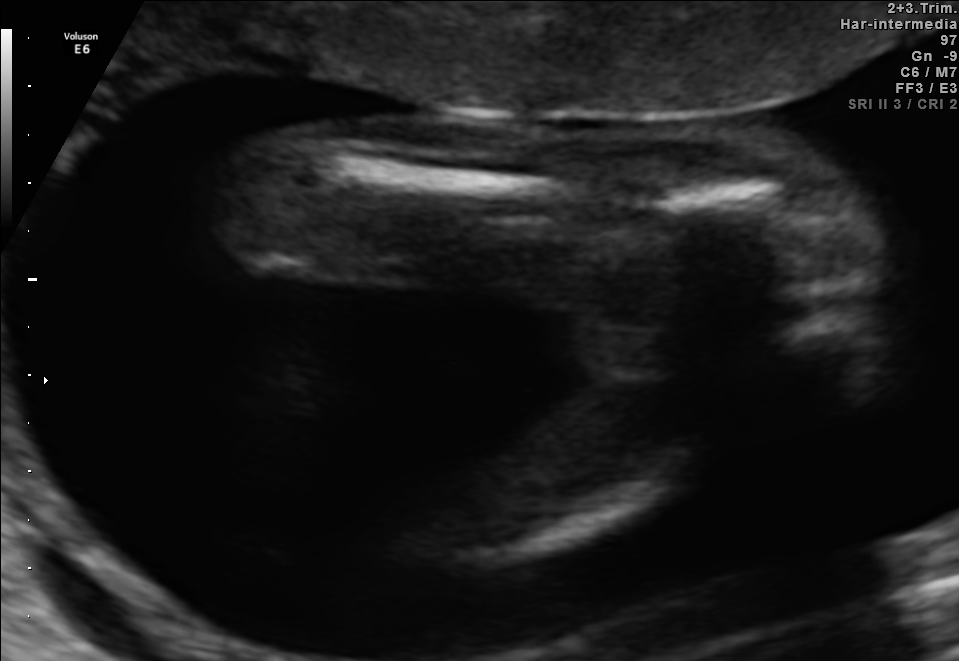
Classify this ultrasound image as one of these — fetal abdomen, fetal brain, fetal femur, fetal thorax, maternal cervix, or other. If it's fetal brain and one of the three standard brain planes (trans-thalamic, trans-cerebellum, trans-ventricular), name which.

Fetal femur